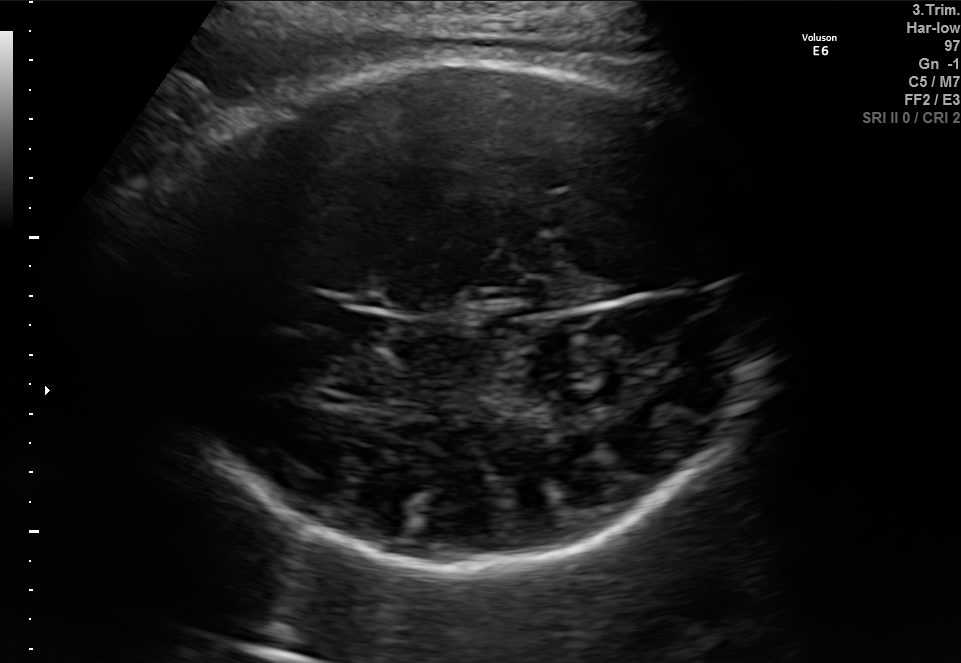
Fetal brain, trans-thalamic plane. Give [x1,y1,x2,y2] bounding boxes for each visible structure among: fetal head, CSP, LV.

Head: [143,63,782,566]
CSP: [304,294,392,344]